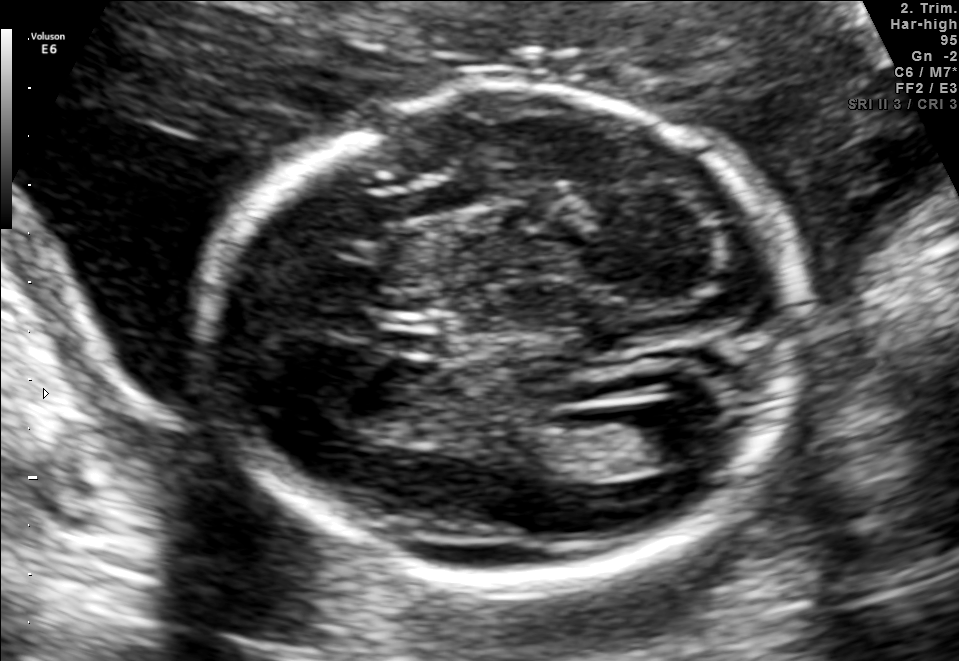
Fetal brain, trans-ventricular plane. Where is the lateral ventricle?

Lateral ventricle bounding box: [611,401,715,475]